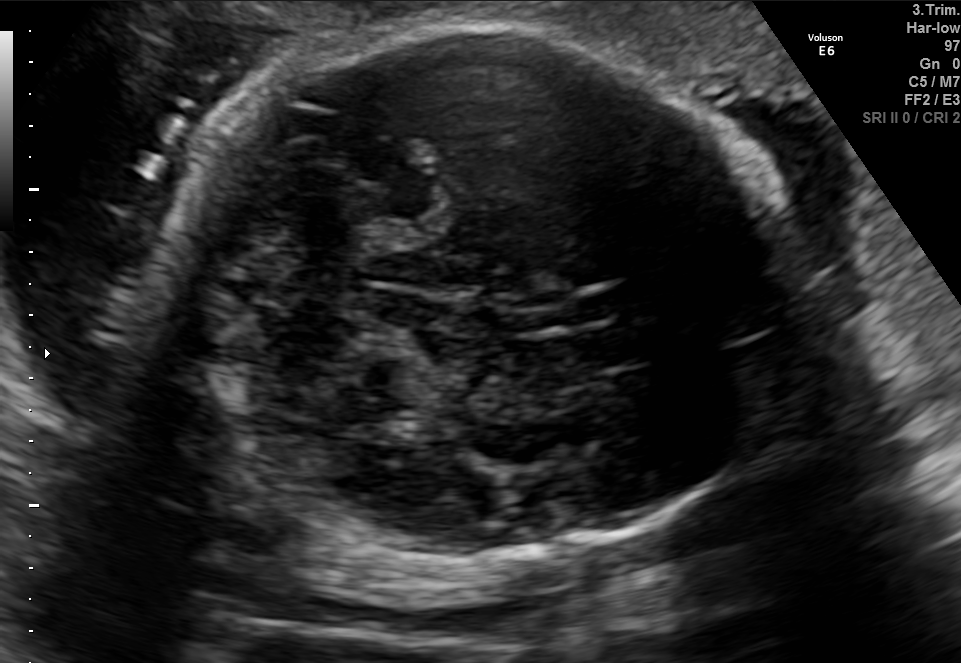
Classify this ultrasound image as one of these — fetal abdomen, fetal brain, fetal femur, fetal thorax, maternal cervix, or other. If it's fetal brain and one of the three standard brain planes (trans-thalamic, trans-cerebellum, trans-ventricular), name which.

Fetal brain (trans-cerebellum plane)